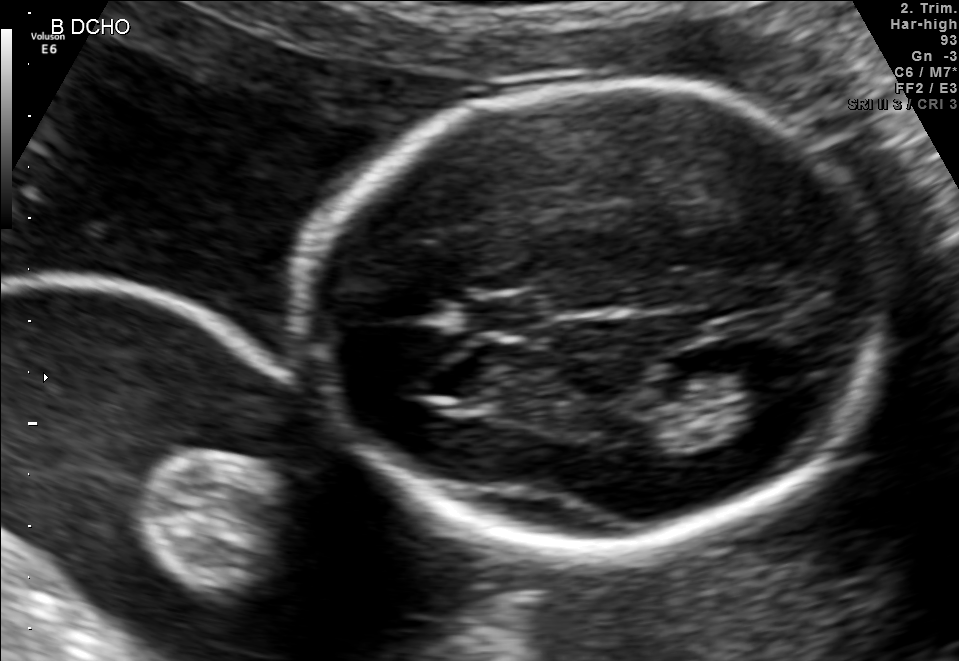
In this fetal brain, trans-thalamic plane, give the bounding box of the lateral ventricle.

[709,332,809,422]